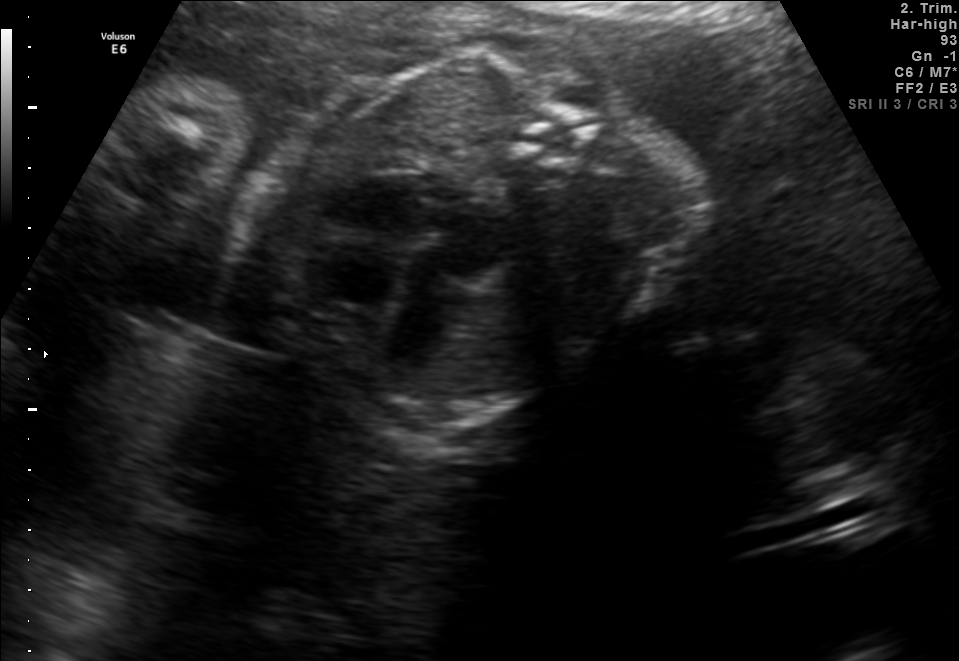
This is a 2D ultrasound frame. Does it show fetal abdomen, fetal brain, fetal femur, fetal thorax, maternal cervix, or other? If it's fetal brain and one of the three standard brain planes (trans-thalamic, trans-cerebellum, trans-ventricular), name which.

Fetal thorax